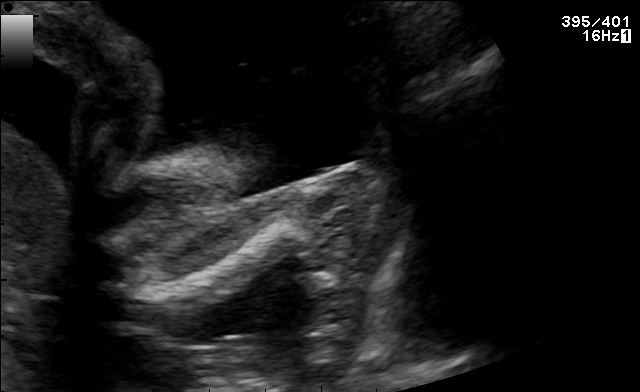
Identify the standard plane in this ultrasound image: fetal abdomen, fetal brain, fetal femur, fetal thorax, maternal cervix, or other. If it's fetal brain and one of the three standard brain planes (trans-thalamic, trans-cerebellum, trans-ventricular), name which.

Other